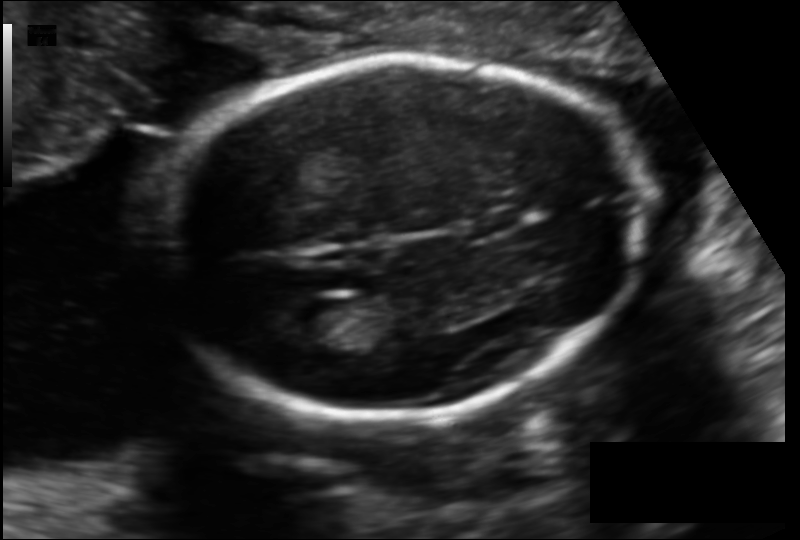
Fetal head ultrasound. Image width: 102.8 mm. Where is the fetal head?

Head bounding box: [161,56,642,417]